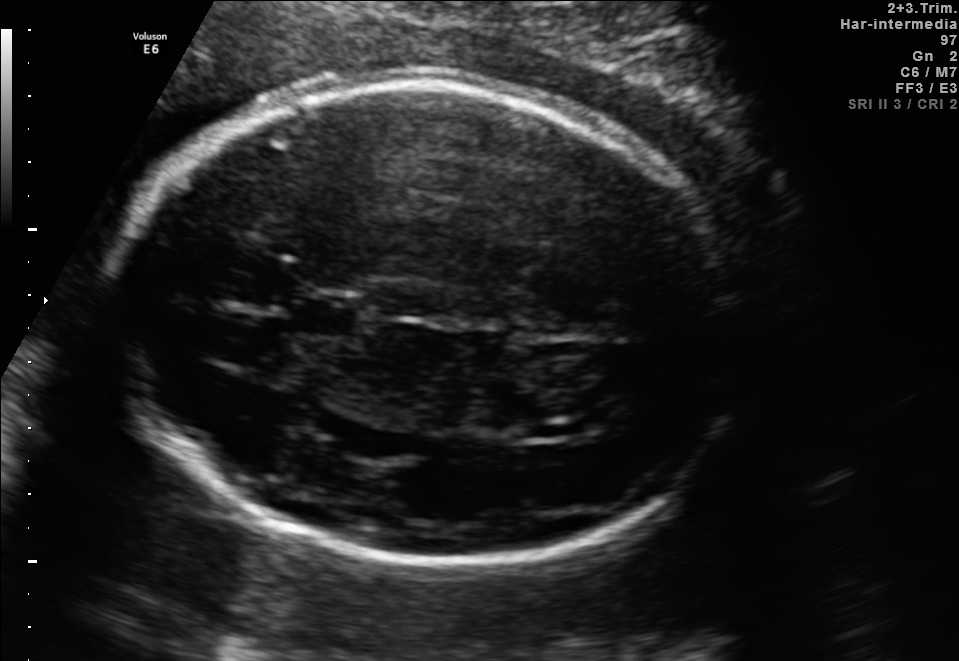
Fetal brain, trans-ventricular plane. Where is the cavum septum pellucidum?

CSP bounding box: [280,293,371,339]